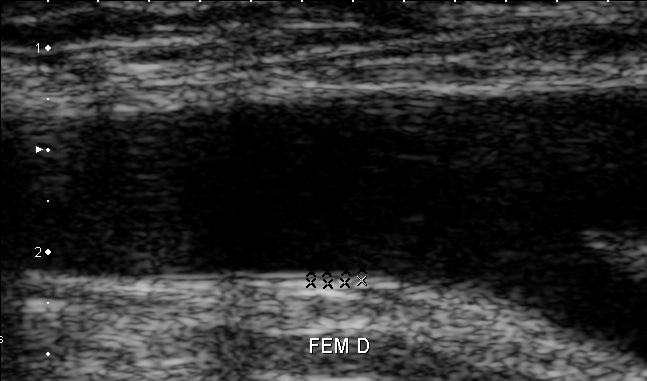
Classify this ultrasound image as one of these — fetal abdomen, fetal brain, fetal femur, fetal thorax, maternal cervix, or other. If it's fetal brain and one of the three standard brain planes (trans-thalamic, trans-cerebellum, trans-ventricular), name which.

Other